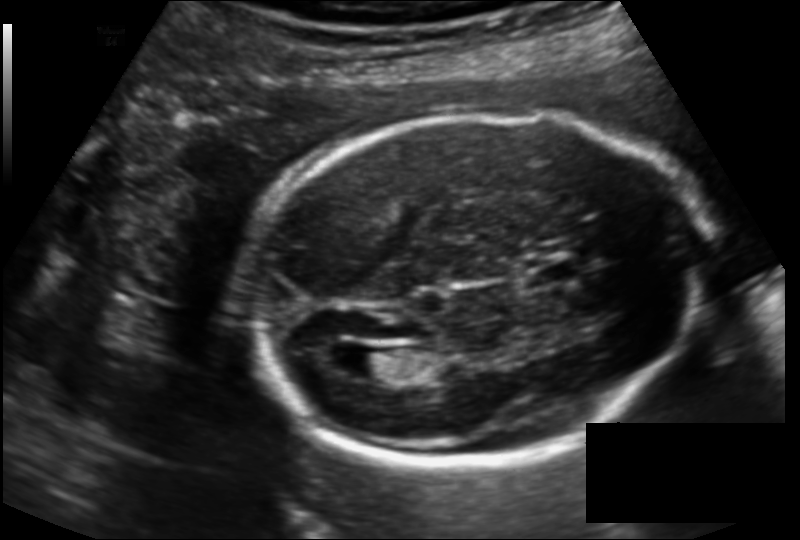
In this fetal head ultrasound, give the bounding box of the cavum septum pellucidum. Image width: 114.4 mm.

[522,257,578,291]